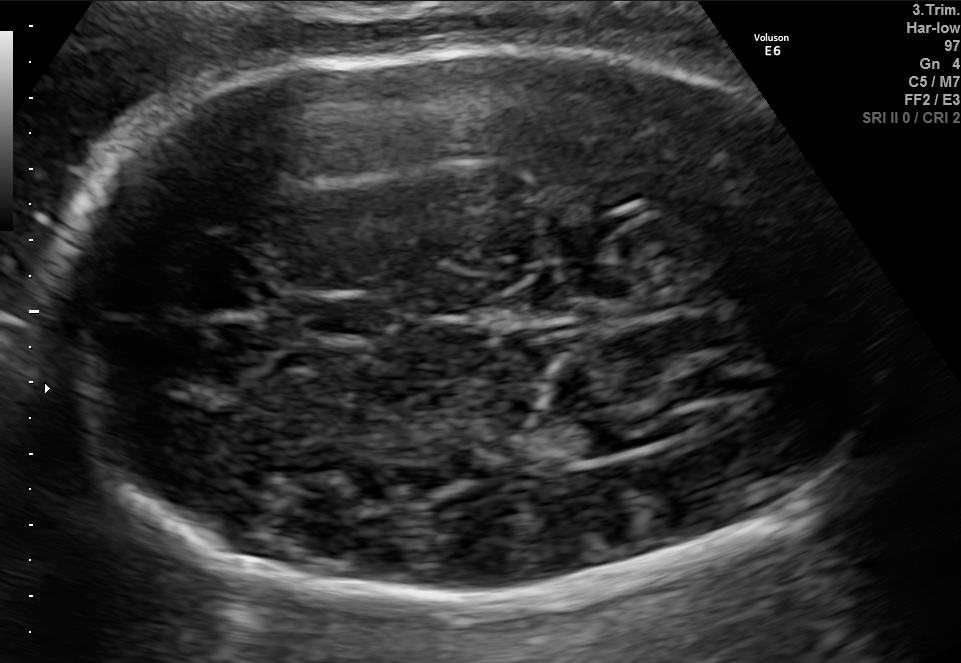
In this fetal brain, trans-thalamic plane, give the bounding box of the cavum septum pellucidum.

[296,299,389,335]